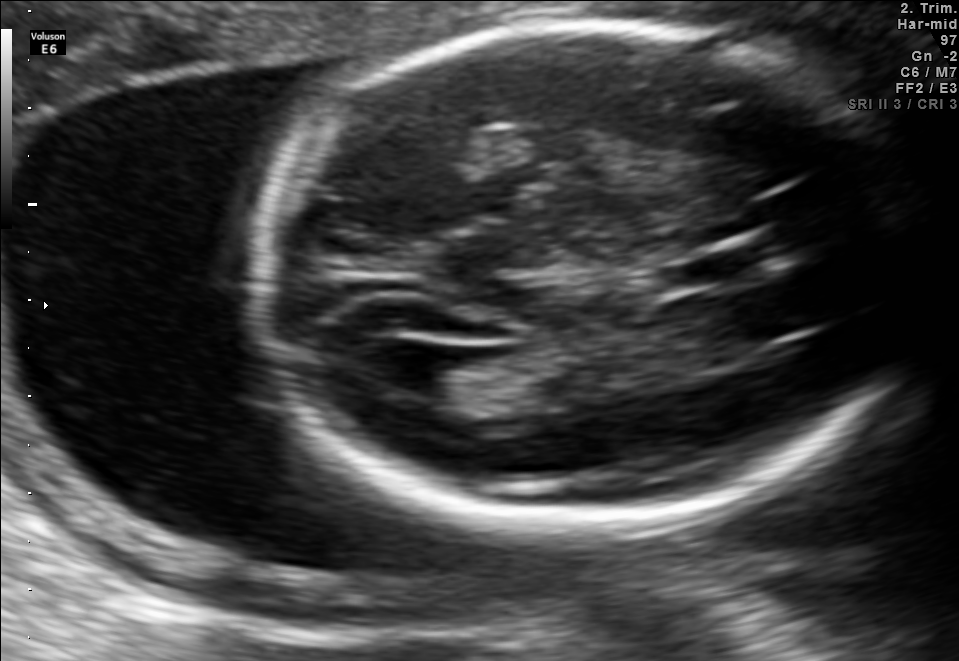
Fetal brain, trans-ventricular plane. Where is the fetal head?

Head bounding box: [243,15,934,544]